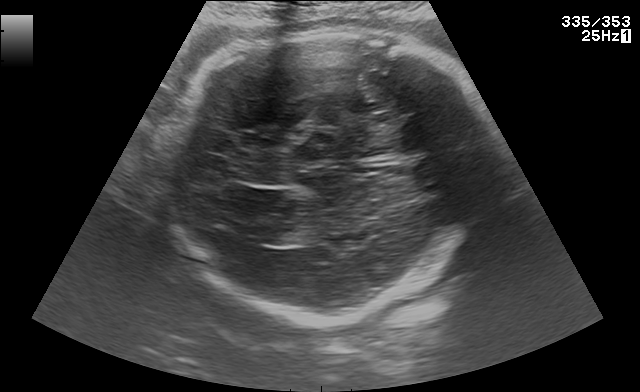
Which standard ultrasound plane is shown: fetal abdomen, fetal brain, fetal femur, fetal thorax, maternal cervix, or other? If it's fetal brain and one of the three standard brain planes (trans-thalamic, trans-cerebellum, trans-ventricular), name which.

Fetal brain (trans-thalamic plane)